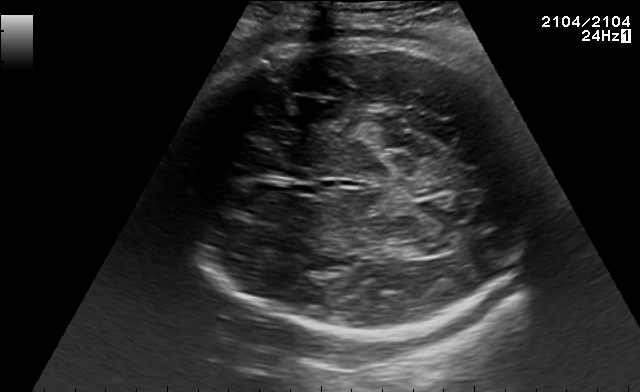
Fetal brain, trans-thalamic plane. Locate the cavum septum pellucidum.

CSP: [293,185,317,194]